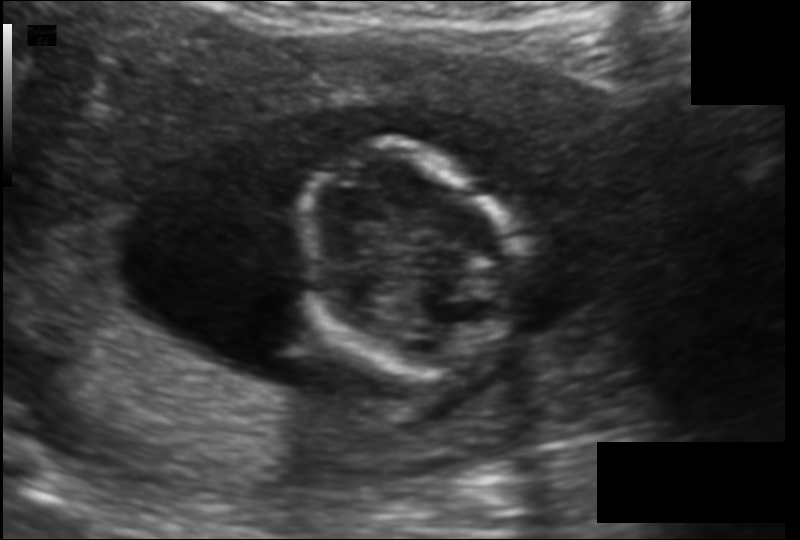
In this fetal head ultrasound, give bounding boxes for the head outline, cavum septum pellucidum (CSP), and lateral ventricle (LV), where visible. Image width: 103.9 mm.

Head: [298,142,516,382]